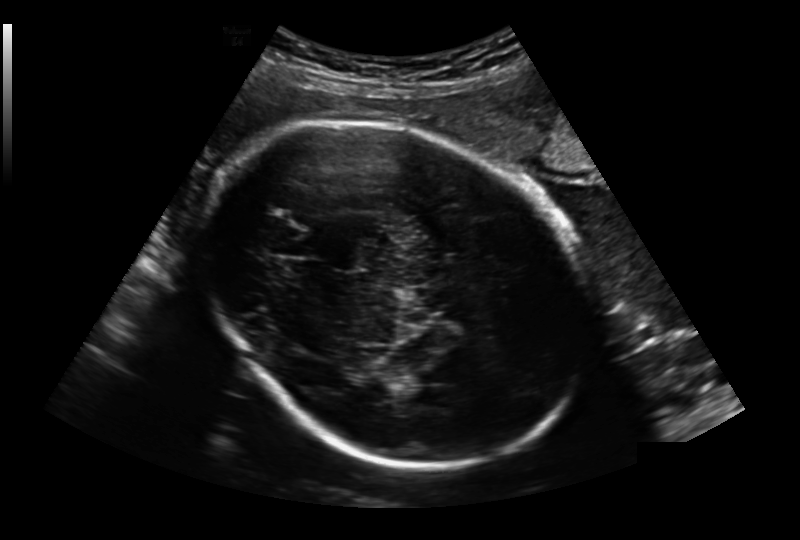
Measure the fetal head circumference shown in this ultrasound image. Image width: 188.7 mm.

Head circumference: 272.9 mm.